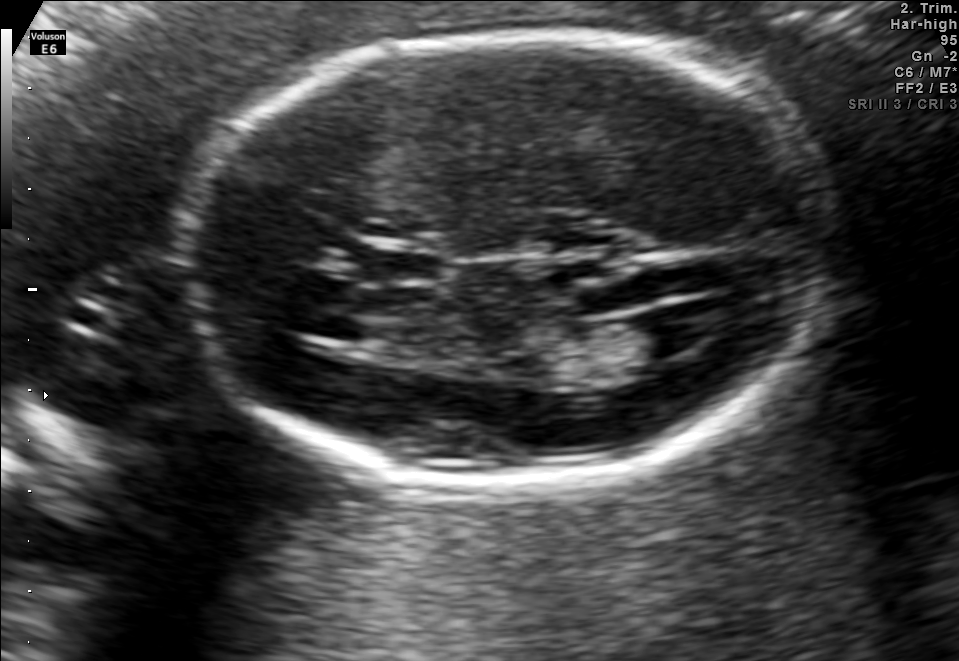
Fetal brain, trans-ventricular plane. Where is the lateral ventricle?

Lateral ventricle bounding box: [631,298,715,361]